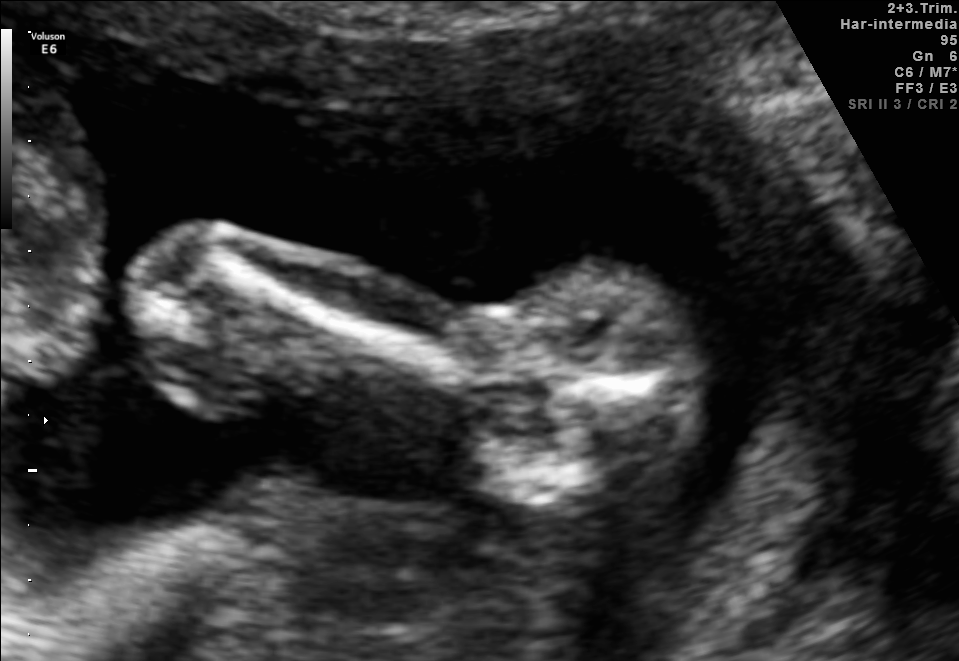
Classify this ultrasound image as one of these — fetal abdomen, fetal brain, fetal femur, fetal thorax, maternal cervix, or other. If it's fetal brain and one of the three standard brain planes (trans-thalamic, trans-cerebellum, trans-ventricular), name which.

Fetal femur